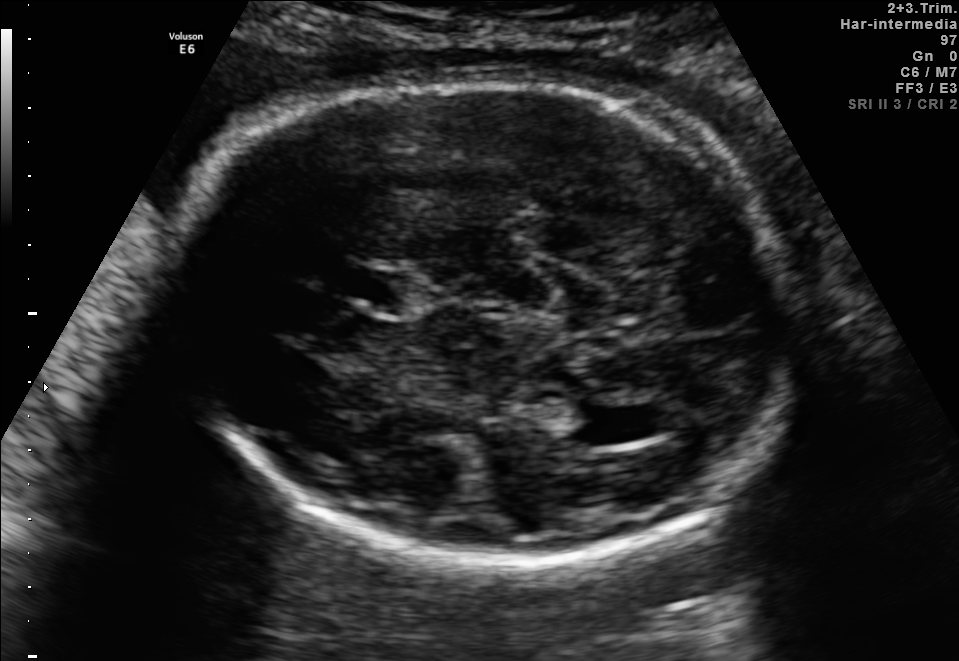
Fetal brain, trans-ventricular plane. Locate the fetal head and, if visible, the cavum septum pellucidum (CSP) and lateral ventricle (LV). Give bounding boxes as [x1,y1,x2,y2].

Head: [159,71,814,570]
CSP: [350,267,405,307]
Lateral ventricle: [546,402,625,446]